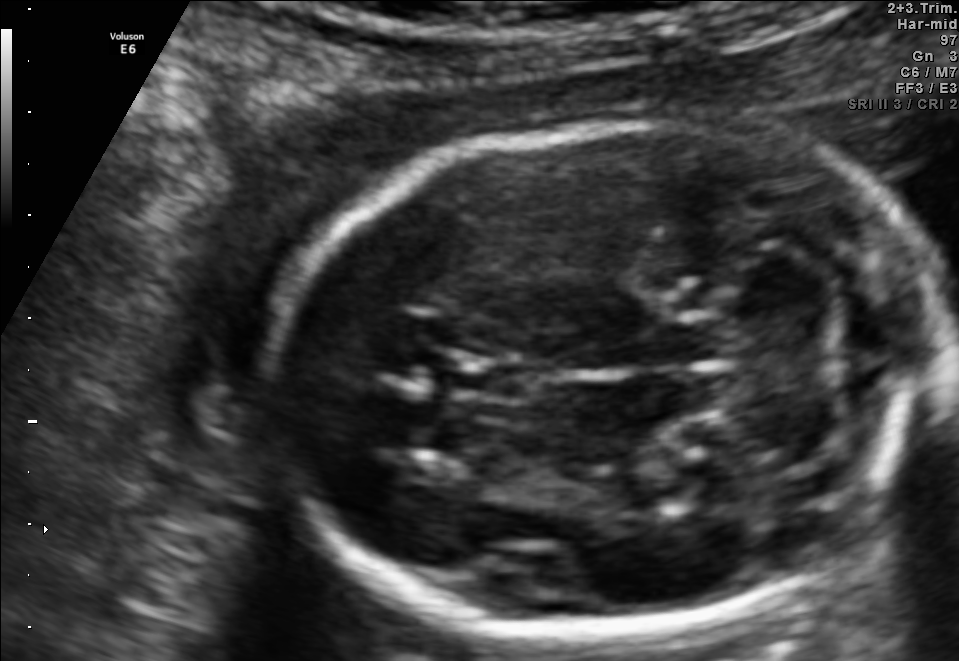
Fetal brain, trans-cerebellum plane. Locate the fetal head.

Head: [273,117,946,642]